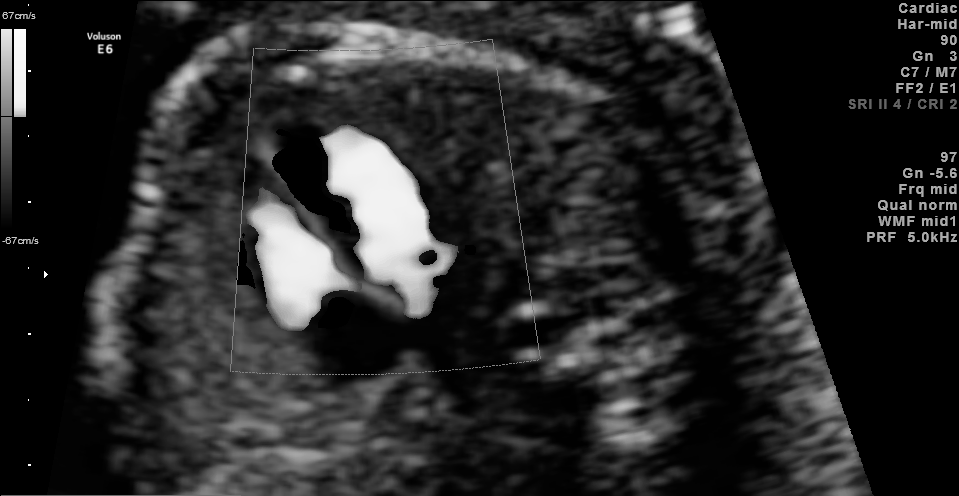
Classify this ultrasound image as one of these — fetal abdomen, fetal brain, fetal femur, fetal thorax, maternal cervix, or other. If it's fetal brain and one of the three standard brain planes (trans-thalamic, trans-cerebellum, trans-ventricular), name which.

Other